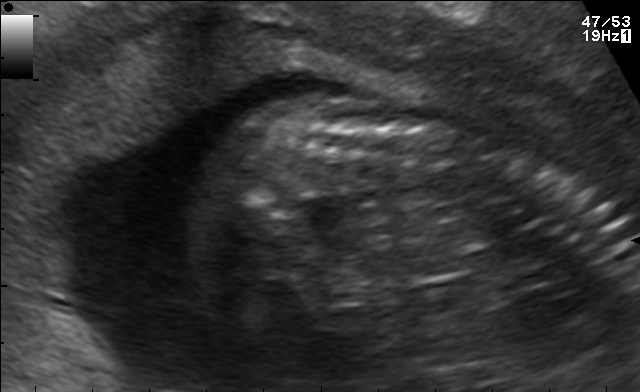
Classify this ultrasound image as one of these — fetal abdomen, fetal brain, fetal femur, fetal thorax, maternal cervix, or other. If it's fetal brain and one of the three standard brain planes (trans-thalamic, trans-cerebellum, trans-ventricular), name which.

Other